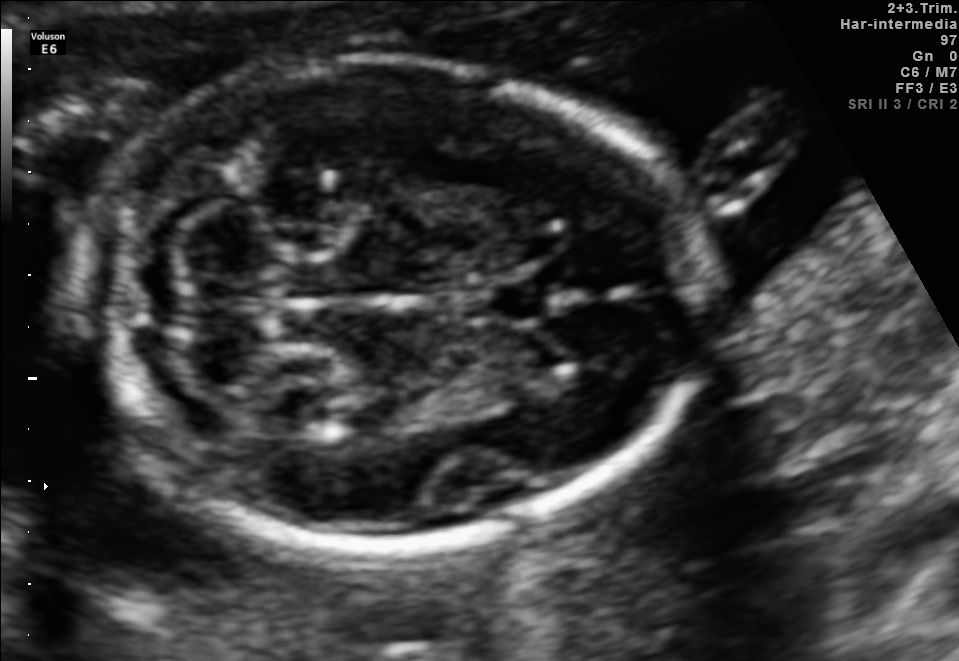
Classify this ultrasound image as one of these — fetal abdomen, fetal brain, fetal femur, fetal thorax, maternal cervix, or other. If it's fetal brain and one of the three standard brain planes (trans-thalamic, trans-cerebellum, trans-ventricular), name which.

Fetal brain (trans-cerebellum plane)